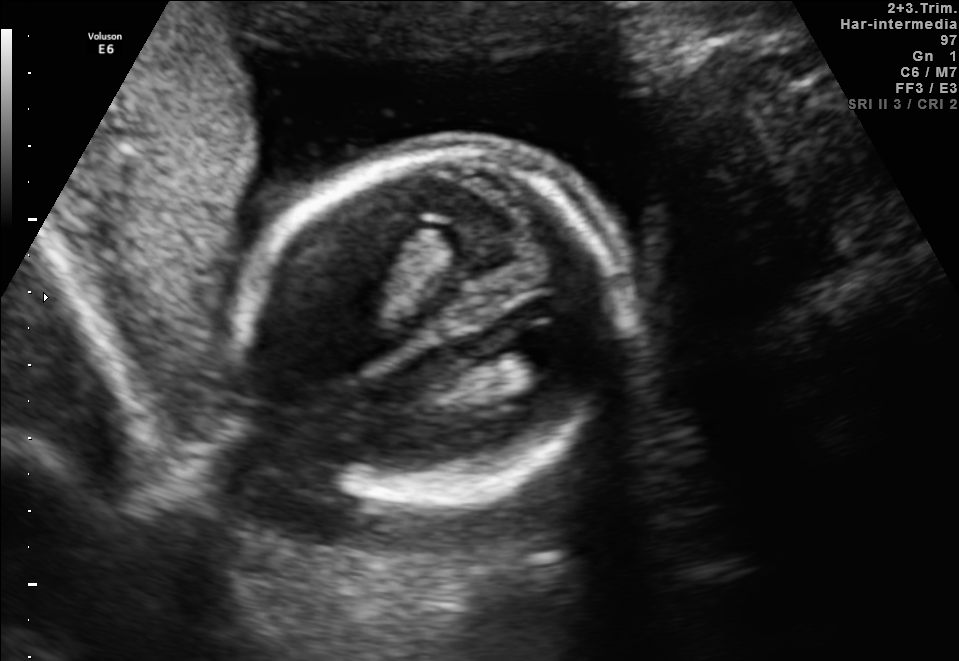
Fetal brain, trans-ventricular plane. Locate the fetal head and, if visible, the cavum septum pellucidum (CSP) and lateral ventricle (LV). Give bounding boxes as [x1,y1,x2,y2].

Head: [228,134,653,513]
Lateral ventricle: [494,317,576,389]